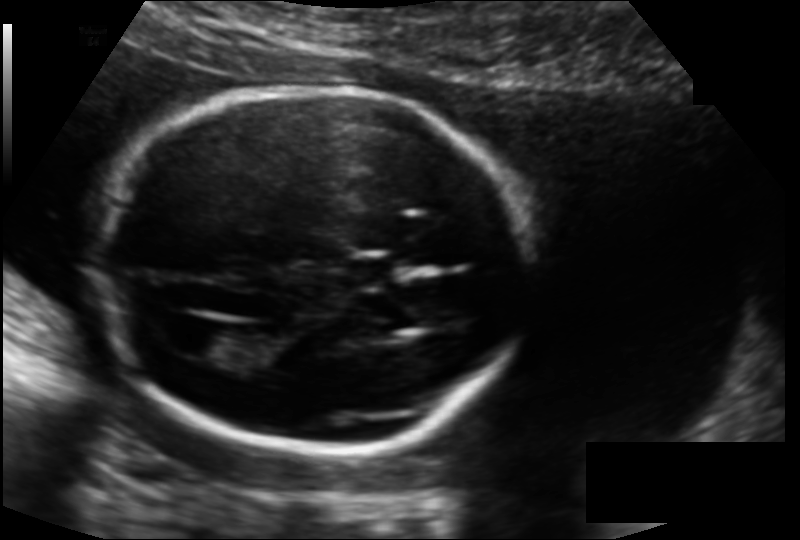
In this fetal head ultrasound, give bounding boxes for the head outline, cavum septum pellucidum (CSP), and lateral ventricle (LV), where visible. Image width: 107.7 mm.

Head: [93,86,526,451]
CSP: [345,255,400,287]
Lateral ventricle: [170,318,235,364]